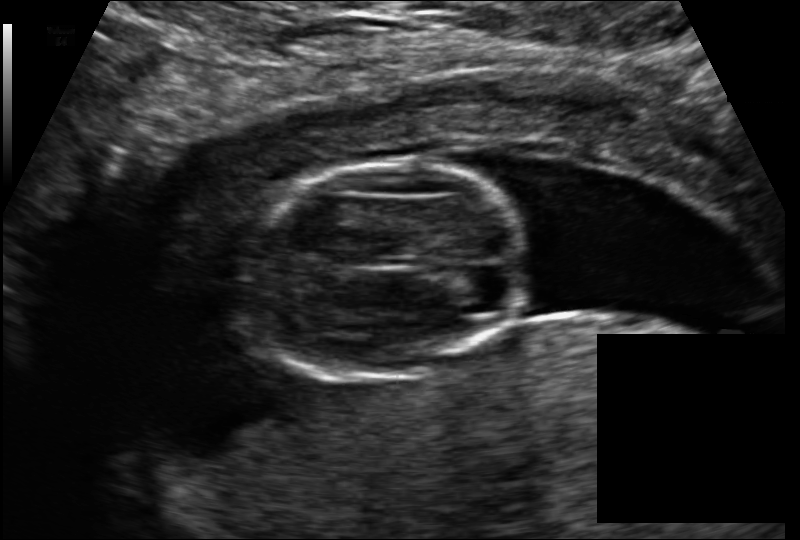
Measure the fetal head circumference shown in this ultrasound image. Image width: 91.0 mm.

Head circumference: 94.8 mm.